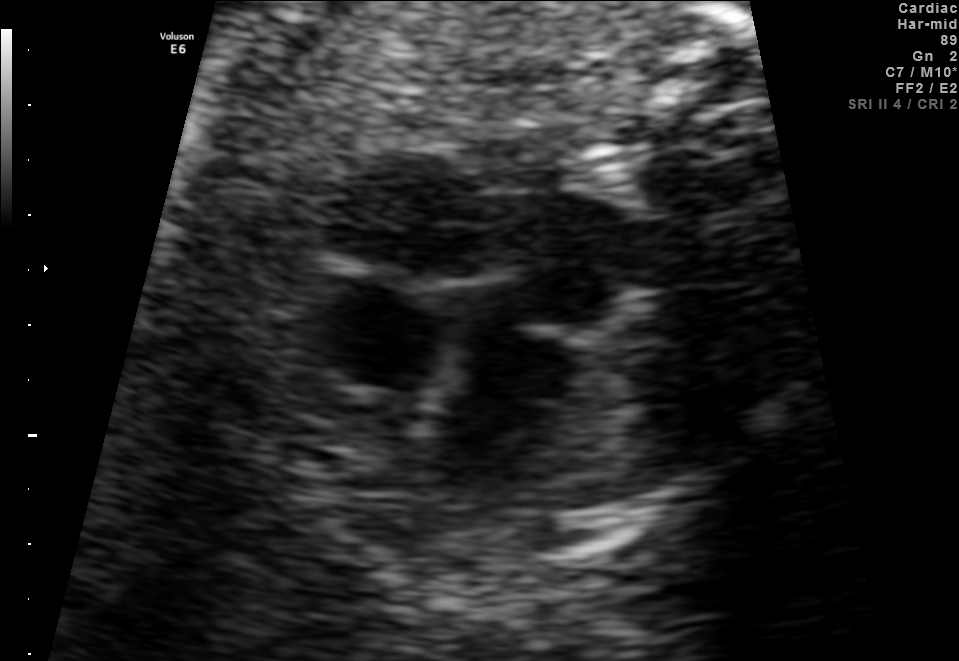
Classify this ultrasound image as one of these — fetal abdomen, fetal brain, fetal femur, fetal thorax, maternal cervix, or other. If it's fetal brain and one of the three standard brain planes (trans-thalamic, trans-cerebellum, trans-ventricular), name which.

Fetal thorax